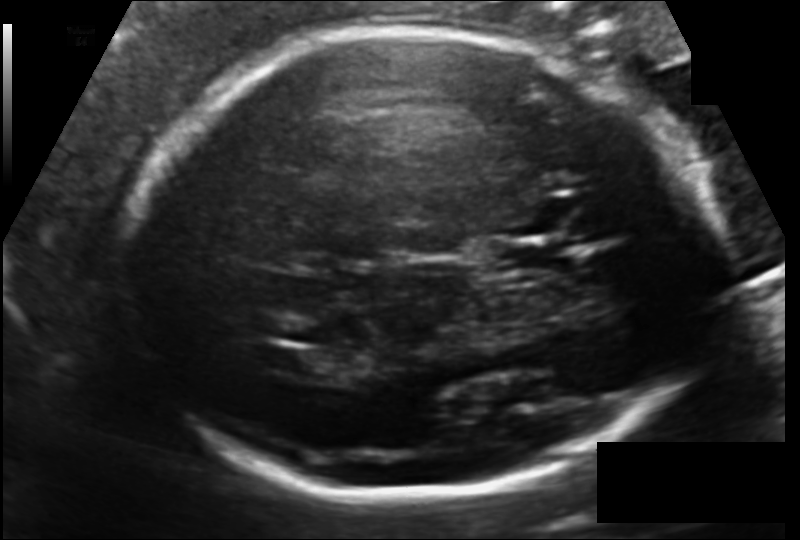
Fetal head ultrasound. Image width: 106.4 mm. Where is the lateral ventricle?

Lateral ventricle bounding box: [264,346,327,379]